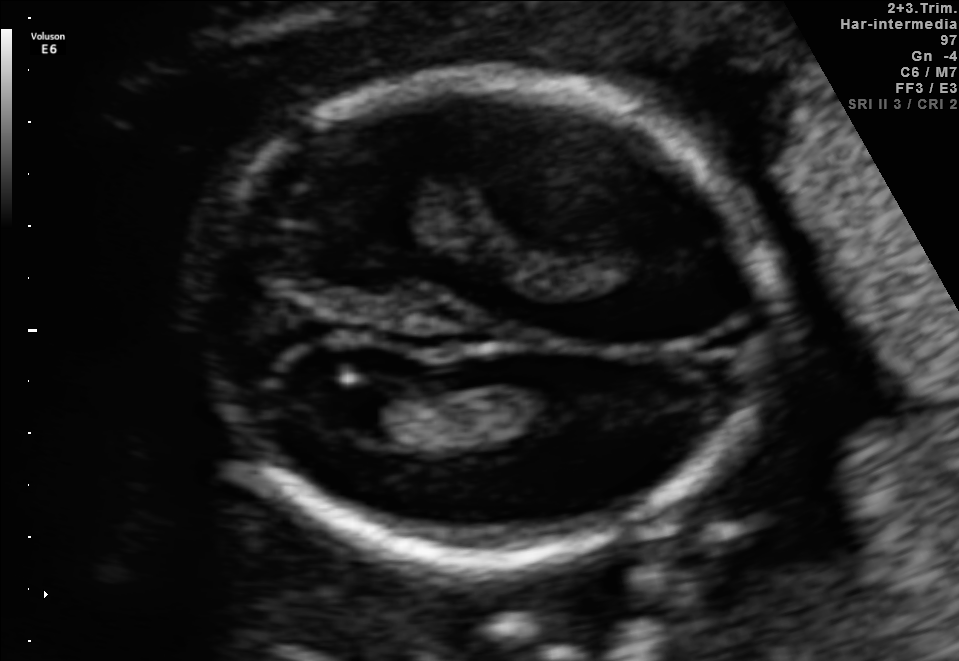
Fetal brain, trans-ventricular plane. Where is the lateral ventricle?

Lateral ventricle bounding box: [303,377,401,442]